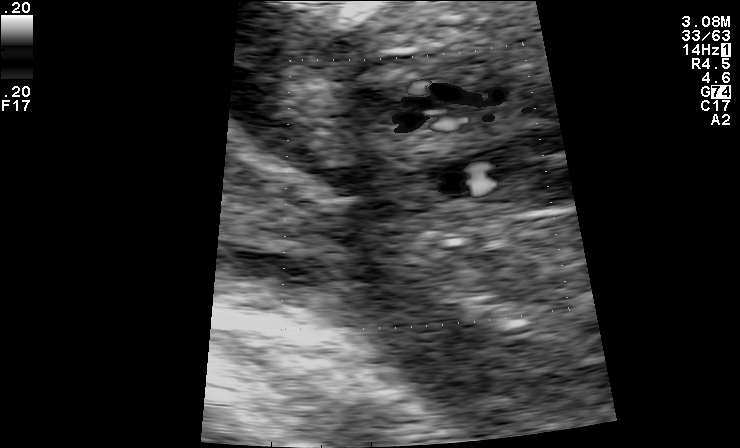
Which standard ultrasound plane is shown: fetal abdomen, fetal brain, fetal femur, fetal thorax, maternal cervix, or other? If it's fetal brain and one of the three standard brain planes (trans-thalamic, trans-cerebellum, trans-ventricular), name which.

Other